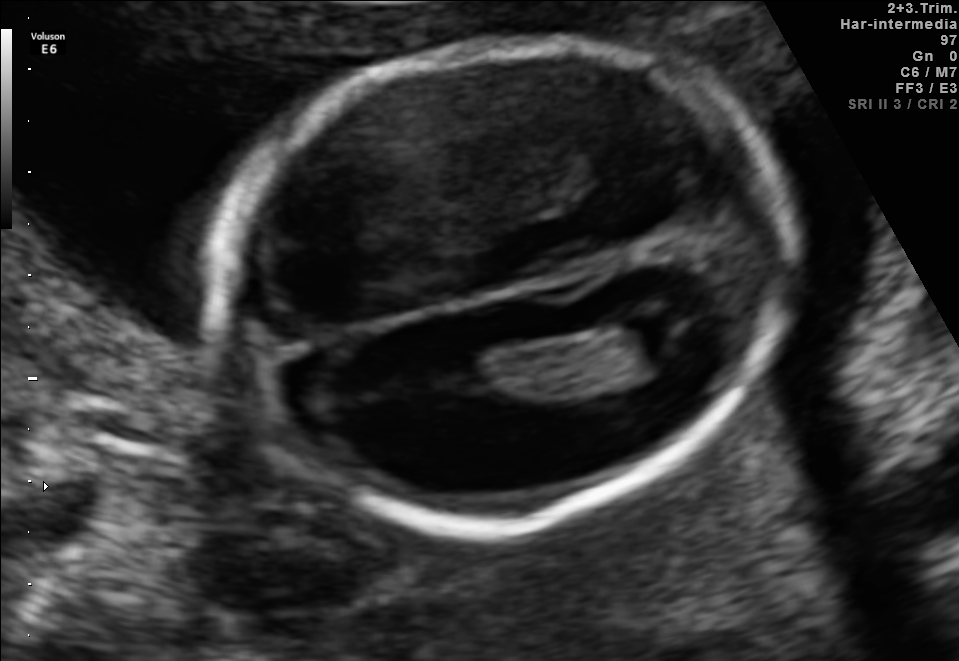
Fetal brain, trans-ventricular plane. Give [x1,y1,x2,y2] bounding boxes for each visible structure among: fetal head, CSP, LV.

Head: [206,26,807,541]